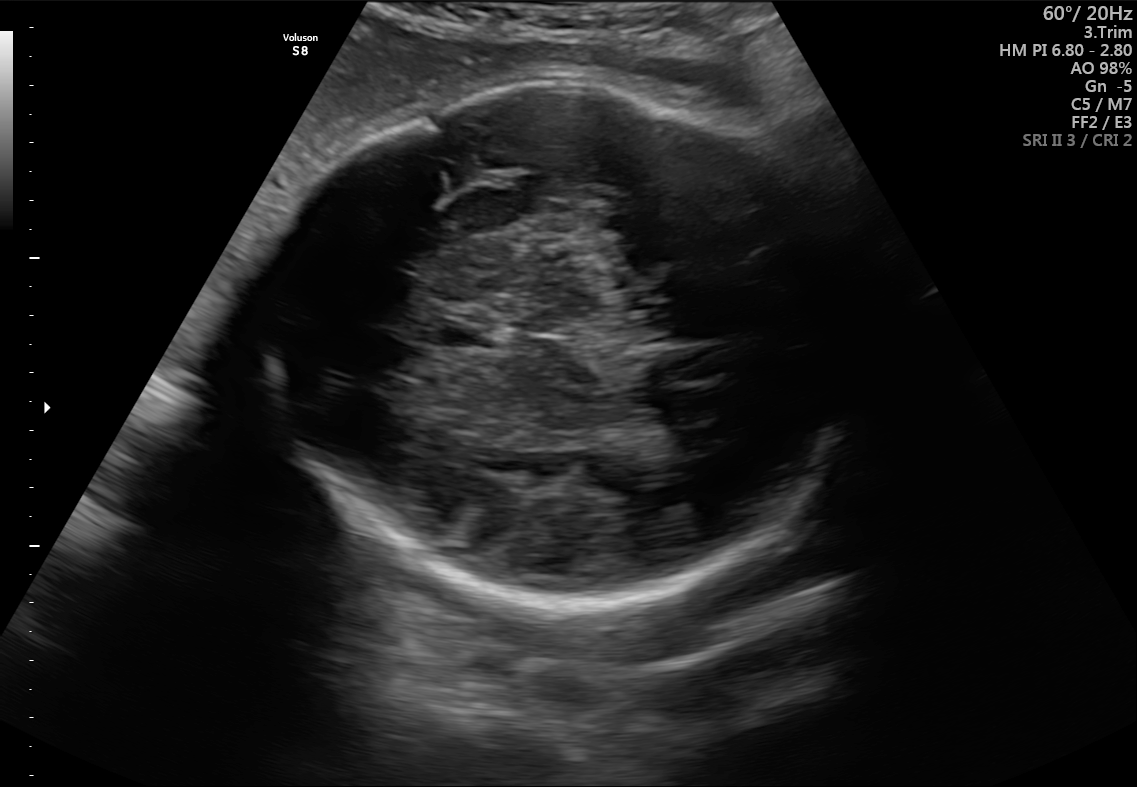
In this fetal brain, trans-thalamic plane, give bounding boxes for the head outline, cavum septum pellucidum (CSP), and lateral ventricle (LV), where visible.

Head: [257,77,870,612]
CSP: [434,313,496,349]